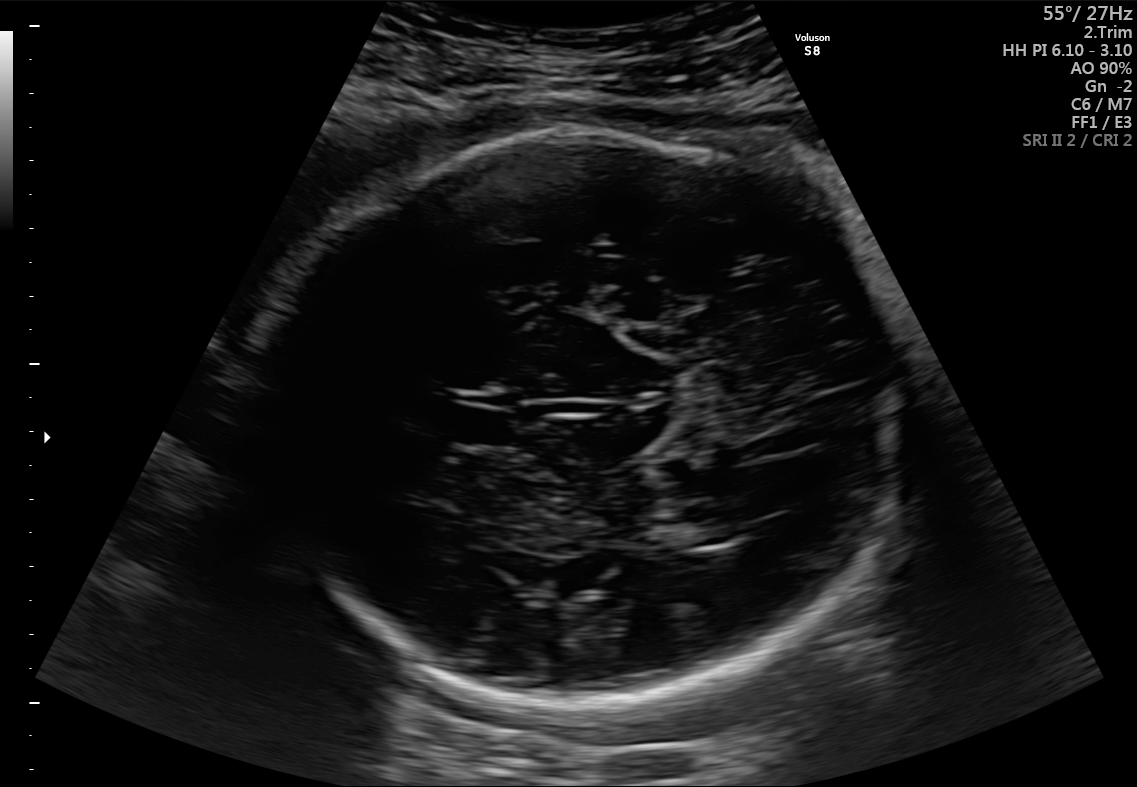
In this fetal brain, trans-thalamic plane, give the bounding box of the cavum septum pellucidum.

[446,403,515,446]